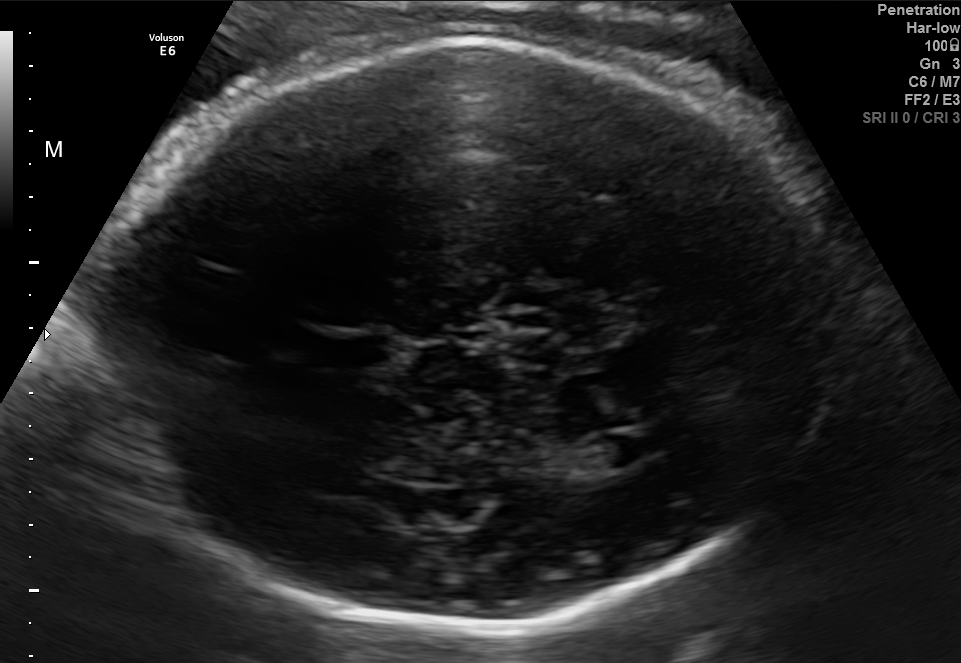
Fetal brain, trans-ventricular plane. Locate the fetal head.

Head: [87,31,870,634]